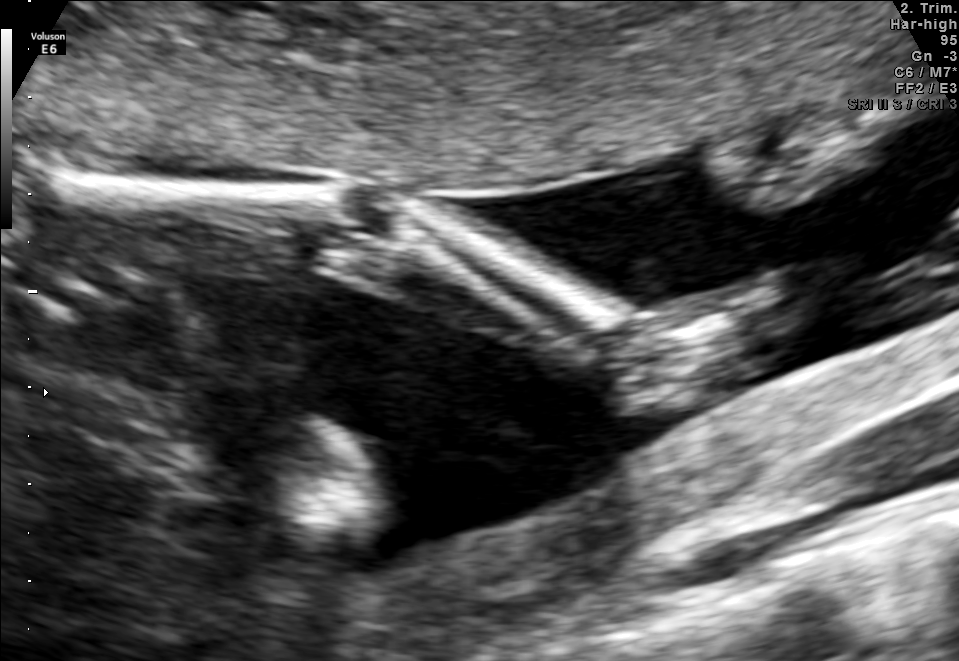
Which standard ultrasound plane is shown: fetal abdomen, fetal brain, fetal femur, fetal thorax, maternal cervix, or other? If it's fetal brain and one of the three standard brain planes (trans-thalamic, trans-cerebellum, trans-ventricular), name which.

Other